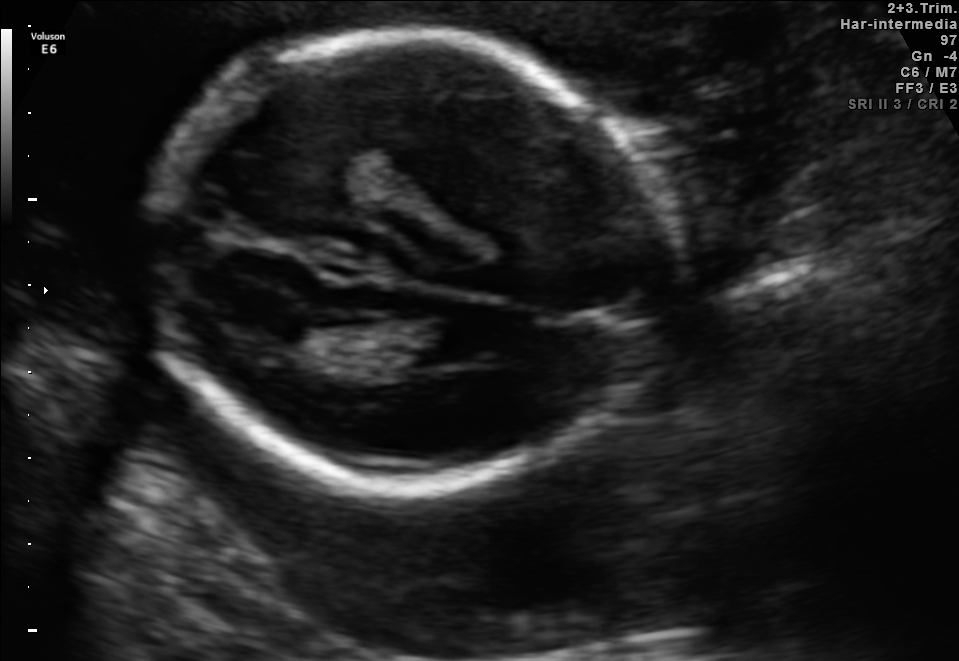
In this fetal brain, trans-ventricular plane, give bounding boxes for the head outline, cavum septum pellucidum (CSP), and lateral ventricle (LV), where visible.

Head: [134,24,679,501]